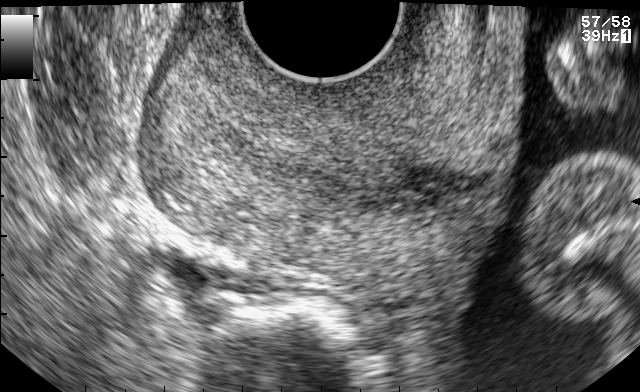
Which standard ultrasound plane is shown: fetal abdomen, fetal brain, fetal femur, fetal thorax, maternal cervix, or other? If it's fetal brain and one of the three standard brain planes (trans-thalamic, trans-cerebellum, trans-ventricular), name which.

Maternal cervix